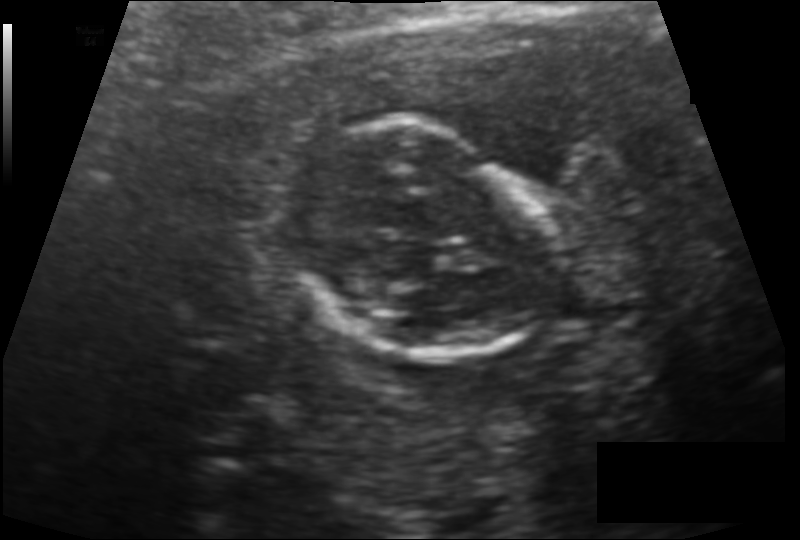
Fetal head ultrasound. Image width: 91.6 mm. Give [x1,y1,x2,y2] bounding boxes for each visible structure among: fetal head, CSP, LV.

Head: [283,122,552,361]